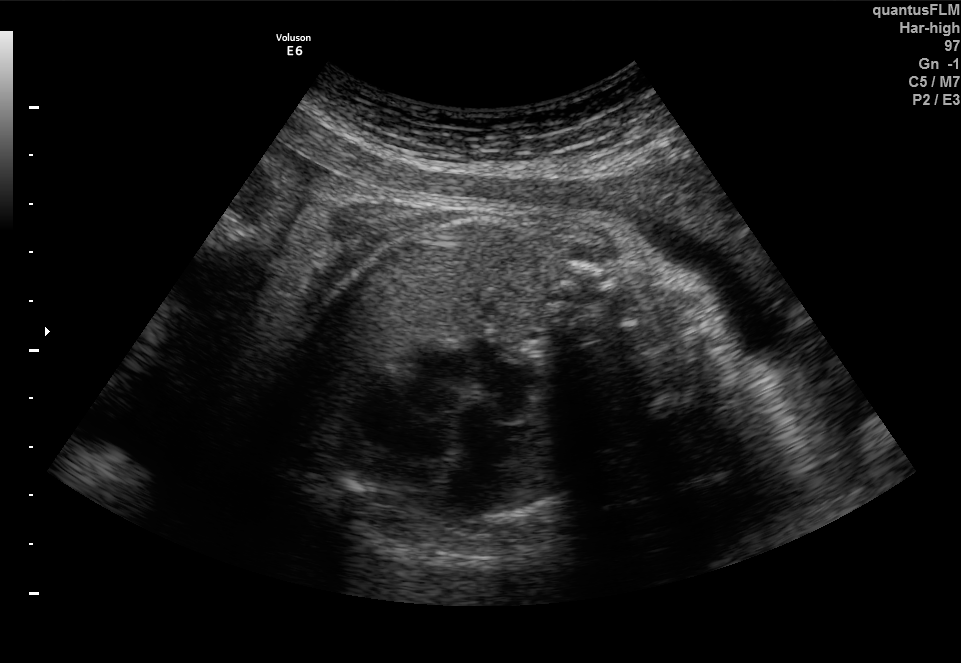
This is a 2D ultrasound frame. Does it show fetal abdomen, fetal brain, fetal femur, fetal thorax, maternal cervix, or other? If it's fetal brain and one of the three standard brain planes (trans-thalamic, trans-cerebellum, trans-ventricular), name which.

Fetal thorax